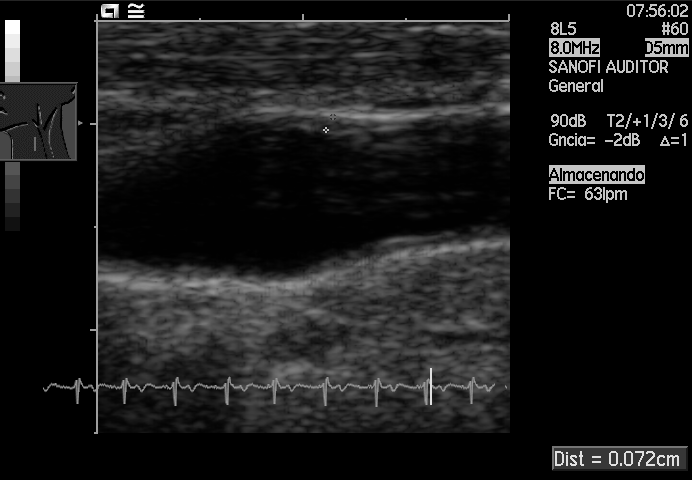
Identify the standard plane in this ultrasound image: fetal abdomen, fetal brain, fetal femur, fetal thorax, maternal cervix, or other. If it's fetal brain and one of the three standard brain planes (trans-thalamic, trans-cerebellum, trans-ventricular), name which.

Other